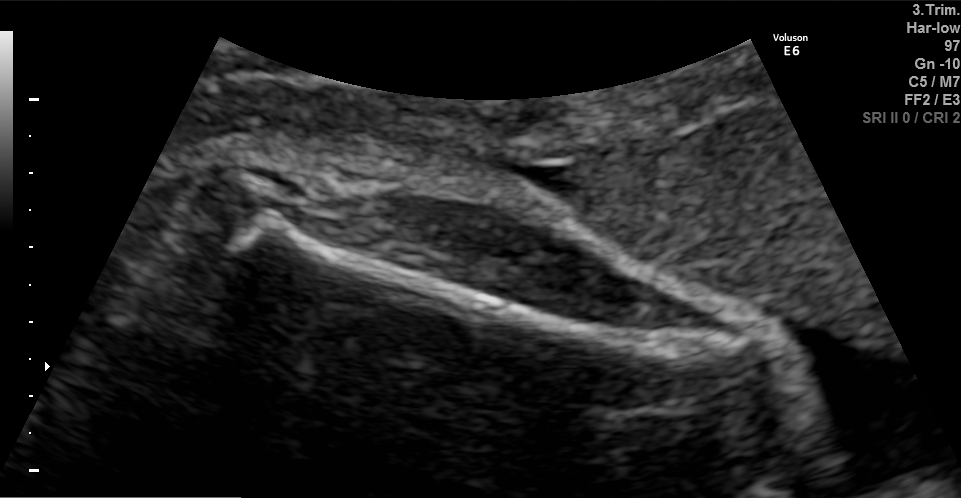
Classify this ultrasound image as one of these — fetal abdomen, fetal brain, fetal femur, fetal thorax, maternal cervix, or other. If it's fetal brain and one of the three standard brain planes (trans-thalamic, trans-cerebellum, trans-ventricular), name which.

Fetal femur